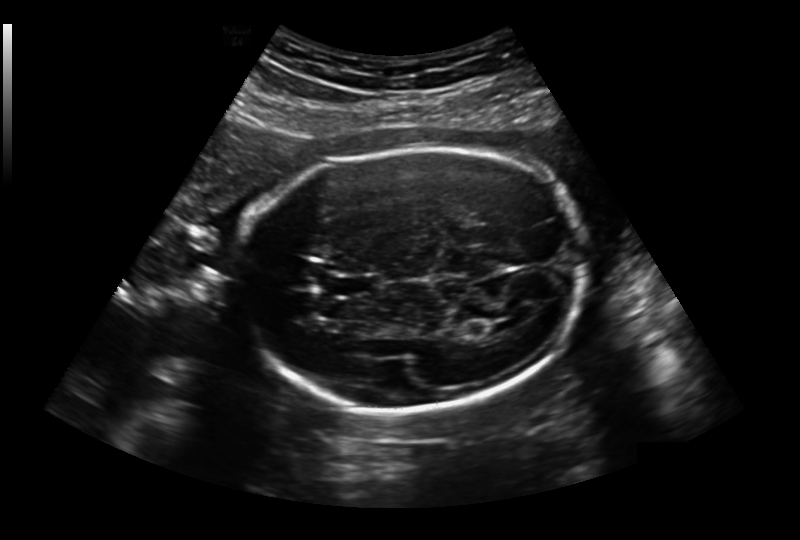
Fetal head ultrasound. Image width: 188.7 mm. Where is the lateral ventricle?

Lateral ventricle bounding box: [490,315,520,335]